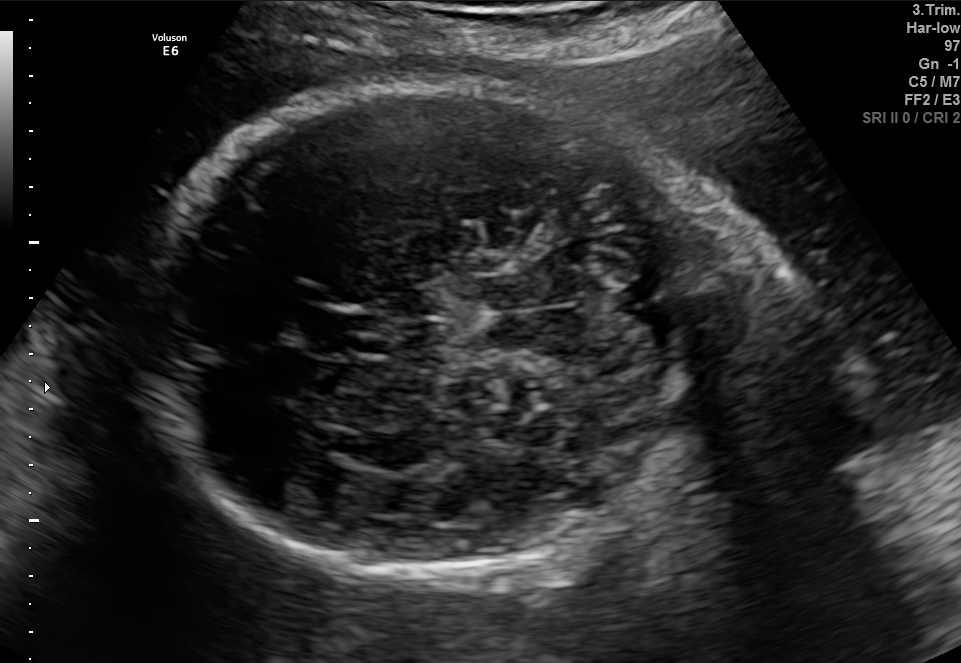
Identify the standard plane in this ultrasound image: fetal abdomen, fetal brain, fetal femur, fetal thorax, maternal cervix, or other. If it's fetal brain and one of the three standard brain planes (trans-thalamic, trans-cerebellum, trans-ventricular), name which.

Fetal brain (trans-cerebellum plane)